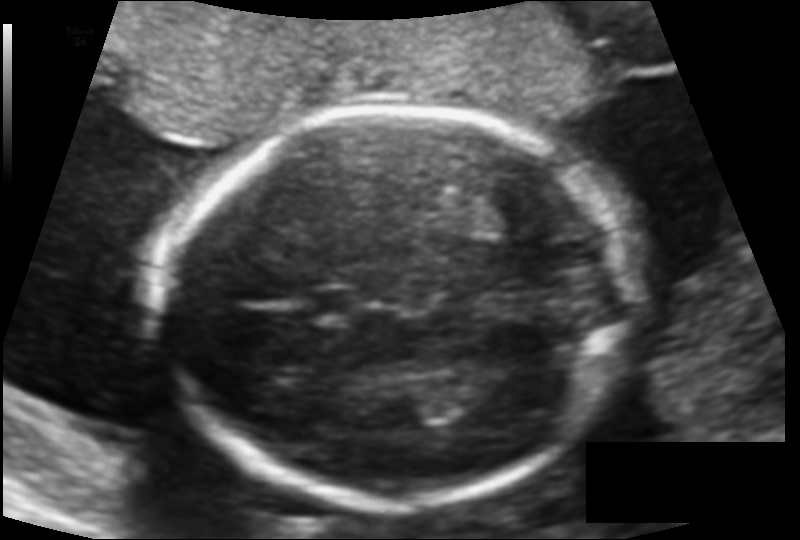
In this fetal head ultrasound, give bounding boxes for the head outline, cavum septum pellucidum (CSP), and lateral ventricle (LV), where visible. Image width: 97.0 mm.

Head: [162,106,631,507]
CSP: [307,285,363,324]